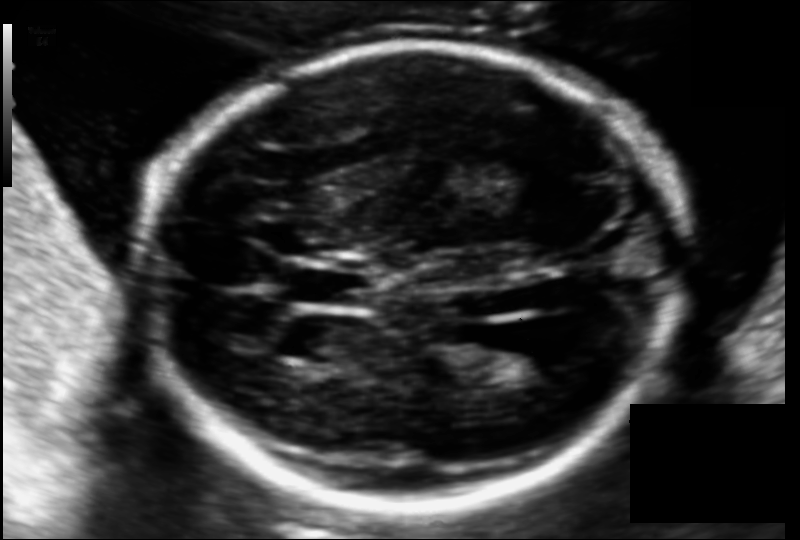
In this fetal head ultrasound, give bounding boxes for the head outline, cavum septum pellucidum (CSP), and lateral ventricle (LV), where visible. Image width: 94.4 mm.

Head: [143,45,683,508]
CSP: [290,269,366,307]
Lateral ventricle: [470,330,560,388]